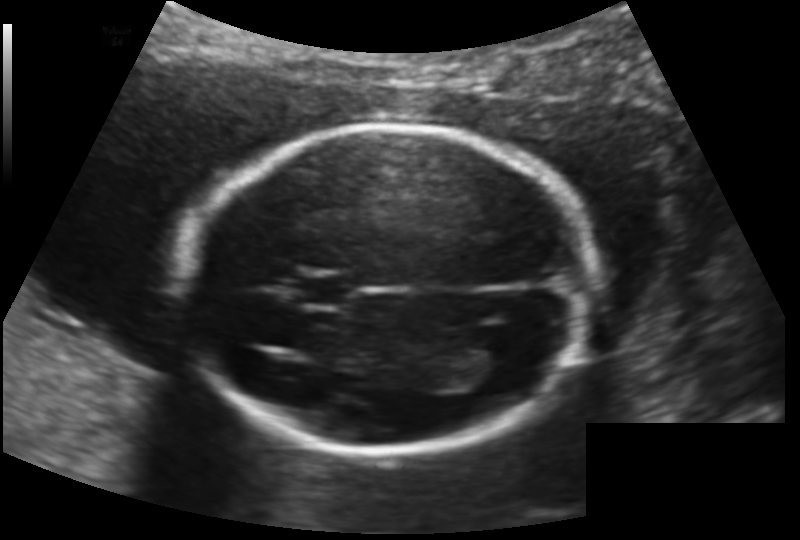
In this fetal head ultrasound, give the bounding box of the fetal head. Image width: 116.3 mm.

[182,125,601,451]